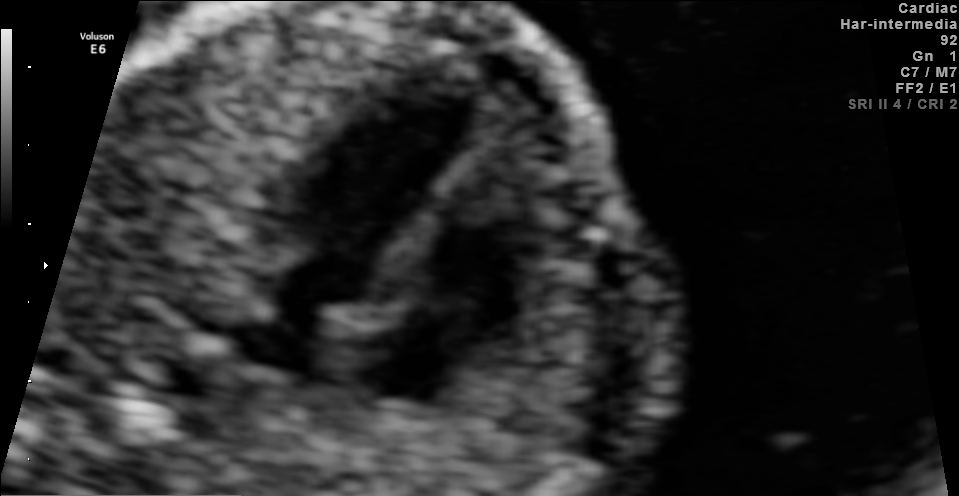
Identify the standard plane in this ultrasound image: fetal abdomen, fetal brain, fetal femur, fetal thorax, maternal cervix, or other. If it's fetal brain and one of the three standard brain planes (trans-thalamic, trans-cerebellum, trans-ventricular), name which.

Fetal thorax